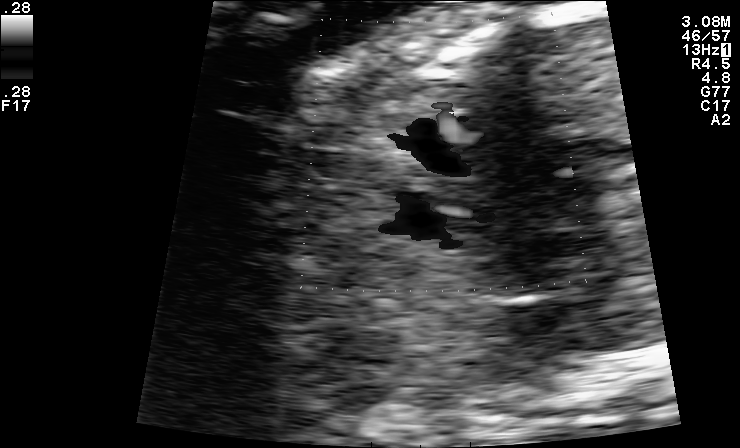
Identify the standard plane in this ultrasound image: fetal abdomen, fetal brain, fetal femur, fetal thorax, maternal cervix, or other. If it's fetal brain and one of the three standard brain planes (trans-thalamic, trans-cerebellum, trans-ventricular), name which.

Other